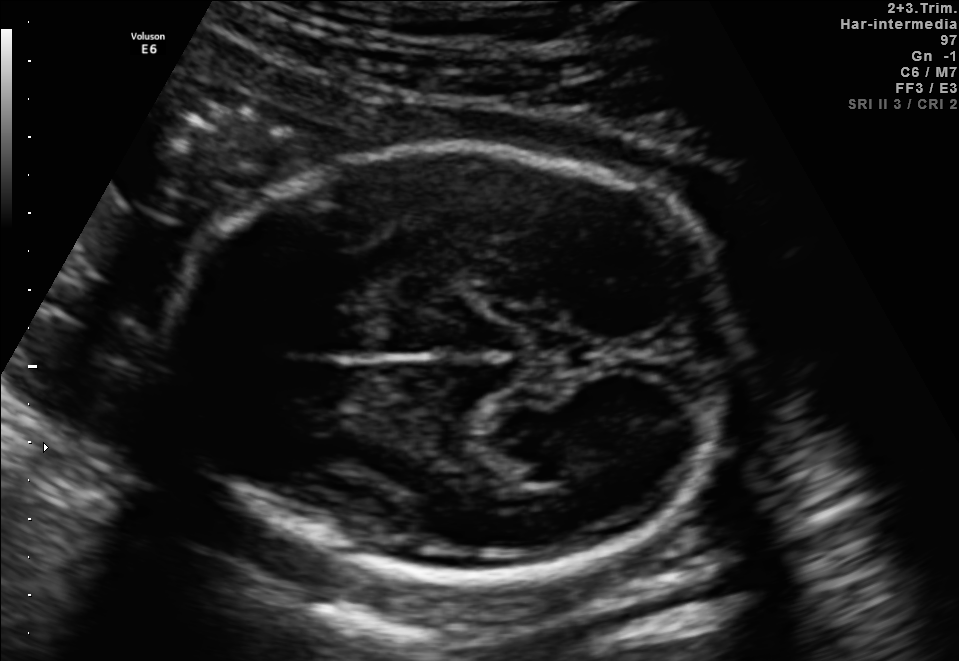
Fetal brain, trans-thalamic plane. Give [x1,y1,x2,y2] bounding boxes for each visible structure among: fetal head, CSP, LV.

Head: [166,144,733,579]
Lateral ventricle: [488,425,608,491]